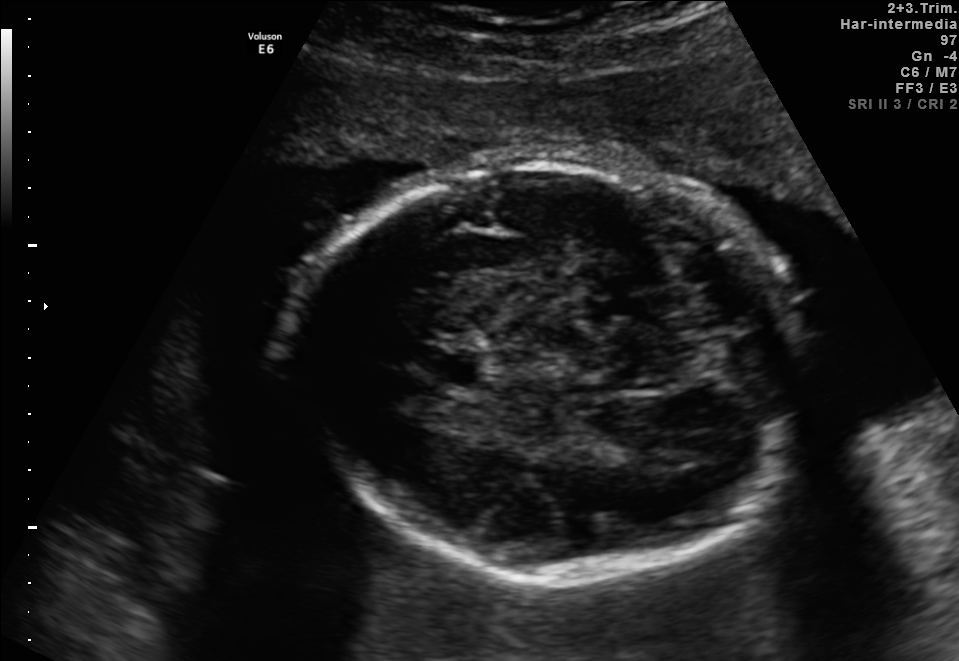
Fetal brain, trans-thalamic plane. Locate the cavum septum pellucidum.

CSP: [412,340,485,390]